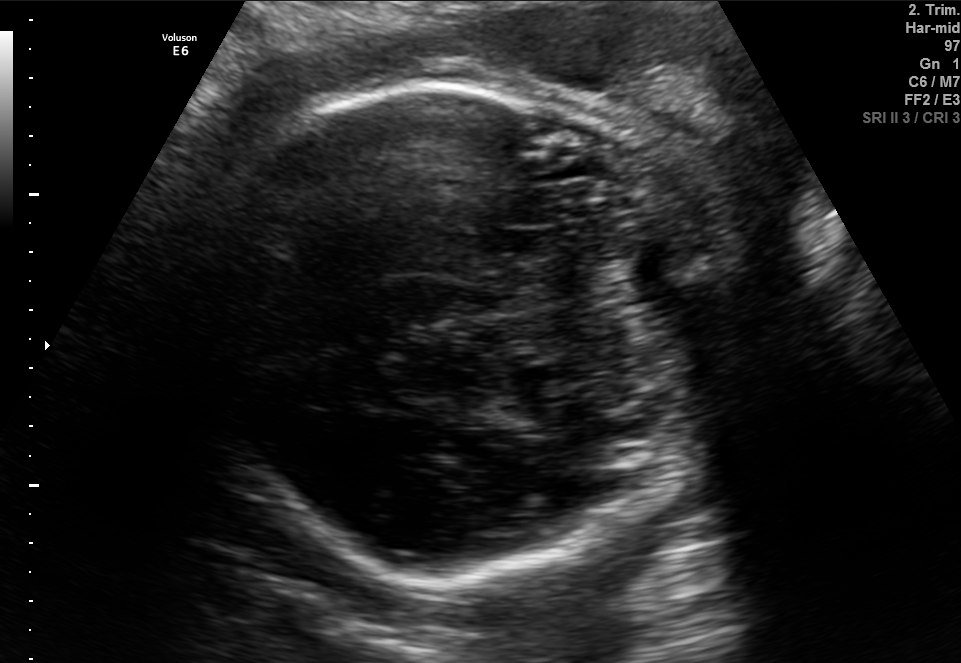
Fetal brain, trans-cerebellum plane. Locate the fetal head and, if visible, the cavum septum pellucidum (CSP) and lateral ventricle (LV). Give bounding boxes as [x1,y1,x2,y2].

Head: [204,80,710,581]